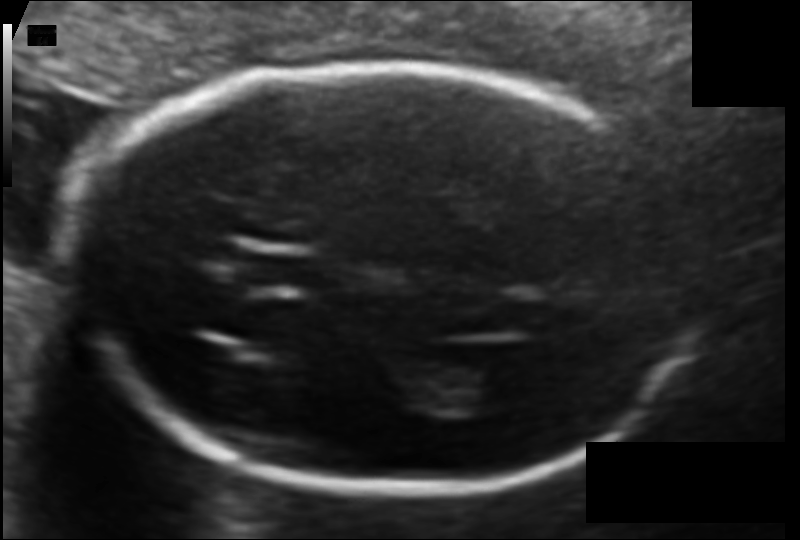
Fetal head ultrasound. Image width: 82.7 mm. Where is the lateral ventricle?

Lateral ventricle bounding box: [433,349,527,415]